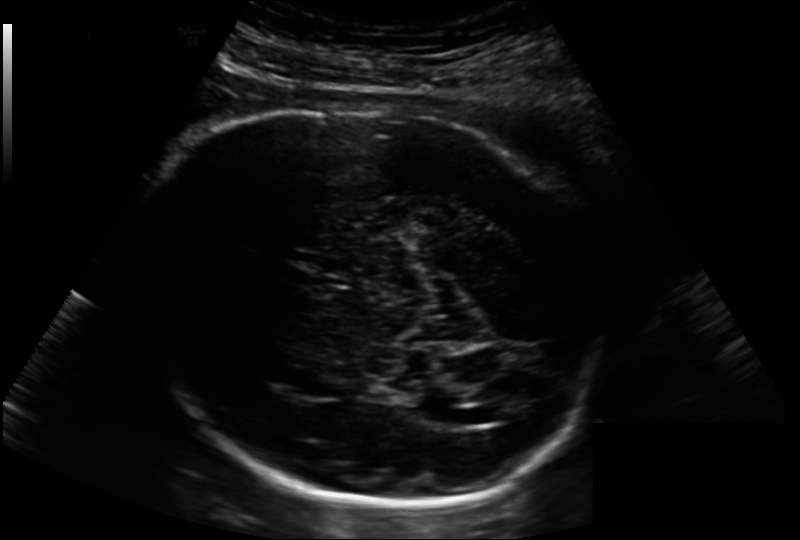
Measure the fetal head circumference shown in this ultrasound image. Image width: 161.6 mm.

Head circumference: 284.2 mm.